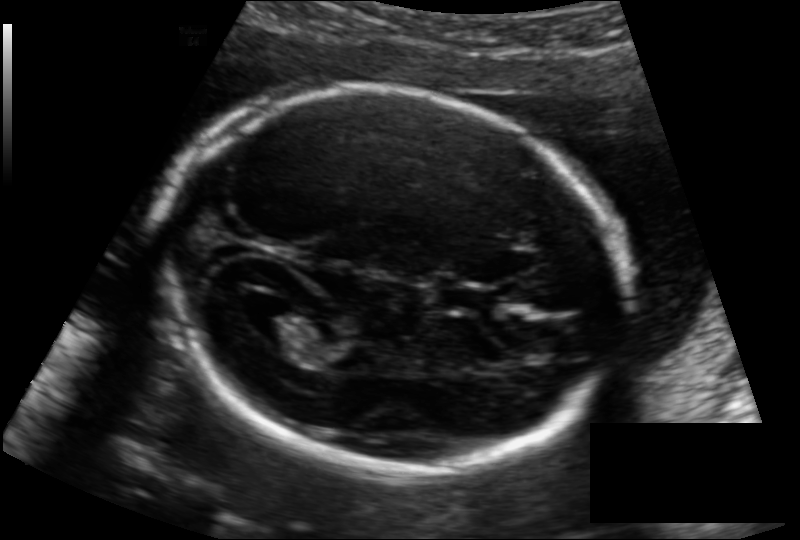
From this fetal ultrasound, estimate the head circumference (image width 106.5 mm).

Head circumference: 180.8 mm.